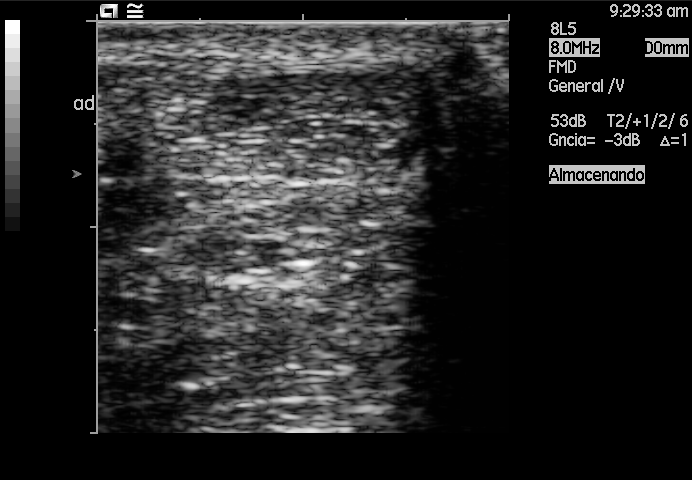
This is a 2D ultrasound frame. Does it show fetal abdomen, fetal brain, fetal femur, fetal thorax, maternal cervix, or other? If it's fetal brain and one of the three standard brain planes (trans-thalamic, trans-cerebellum, trans-ventricular), name which.

Other